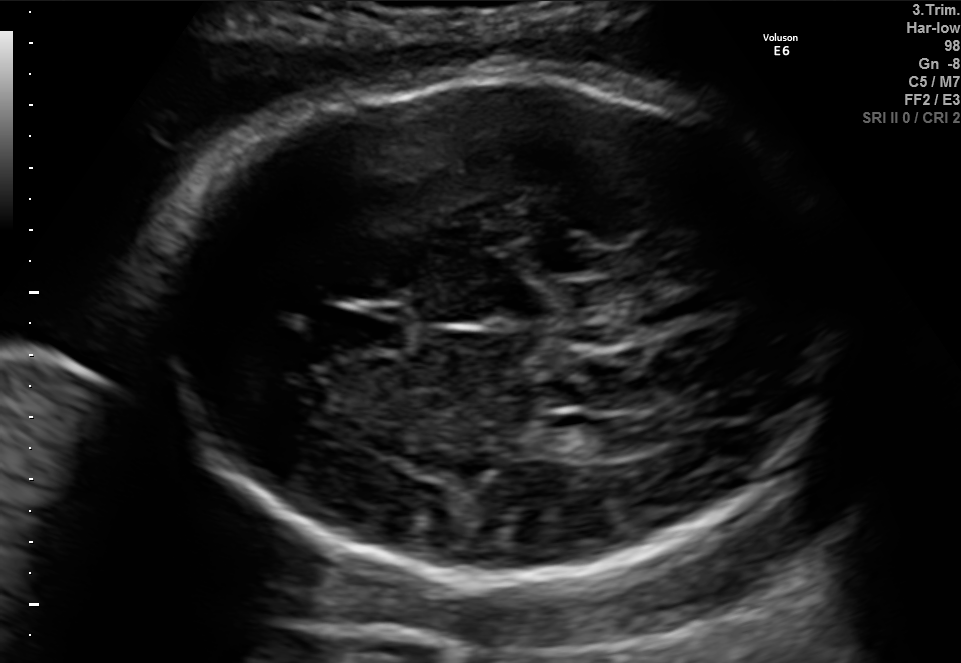
Fetal brain, trans-ventricular plane. Locate the fetal head.

Head: [140,62,855,589]